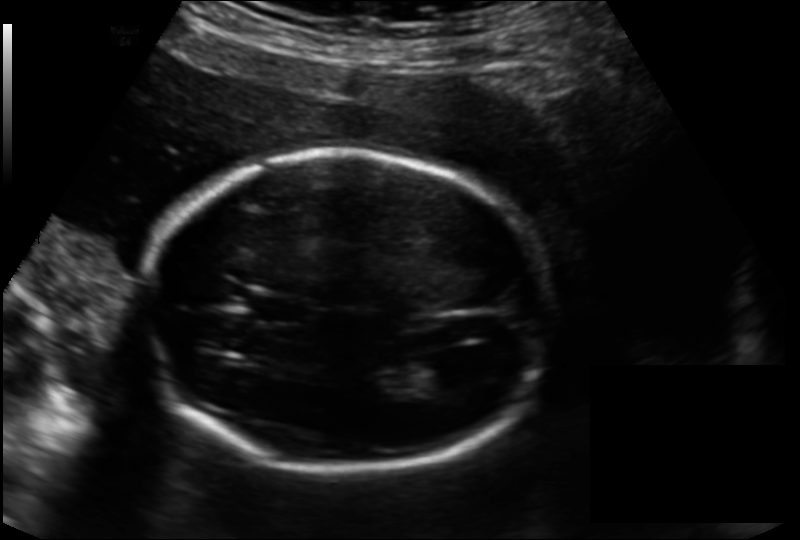
Fetal head ultrasound. Image width: 133.1 mm. Locate the cavum septum pellucidum.

CSP: [251,292,315,329]